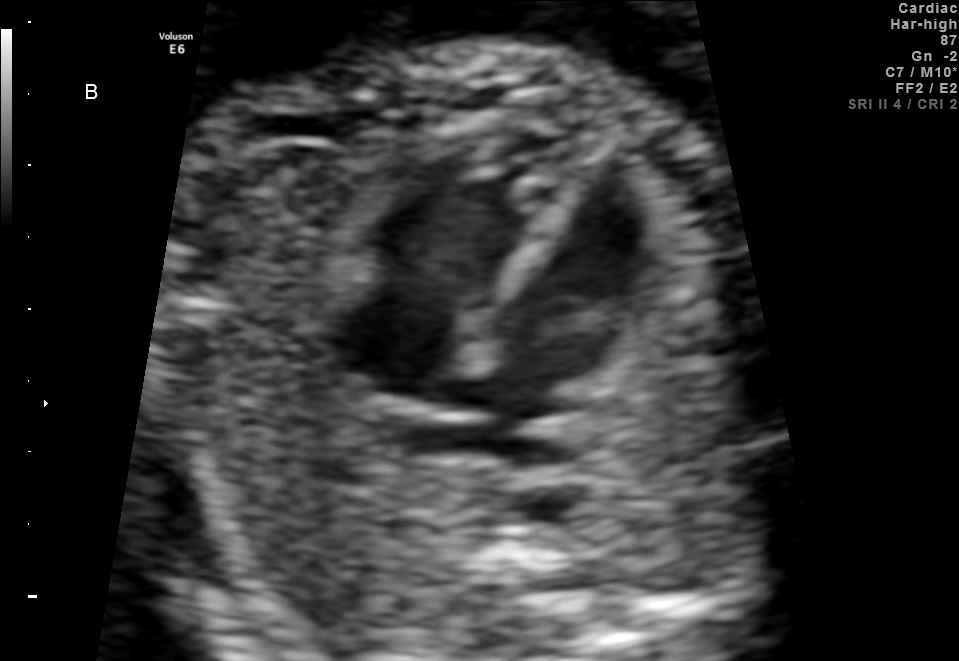
Identify the standard plane in this ultrasound image: fetal abdomen, fetal brain, fetal femur, fetal thorax, maternal cervix, or other. If it's fetal brain and one of the three standard brain planes (trans-thalamic, trans-cerebellum, trans-ventricular), name which.

Fetal thorax